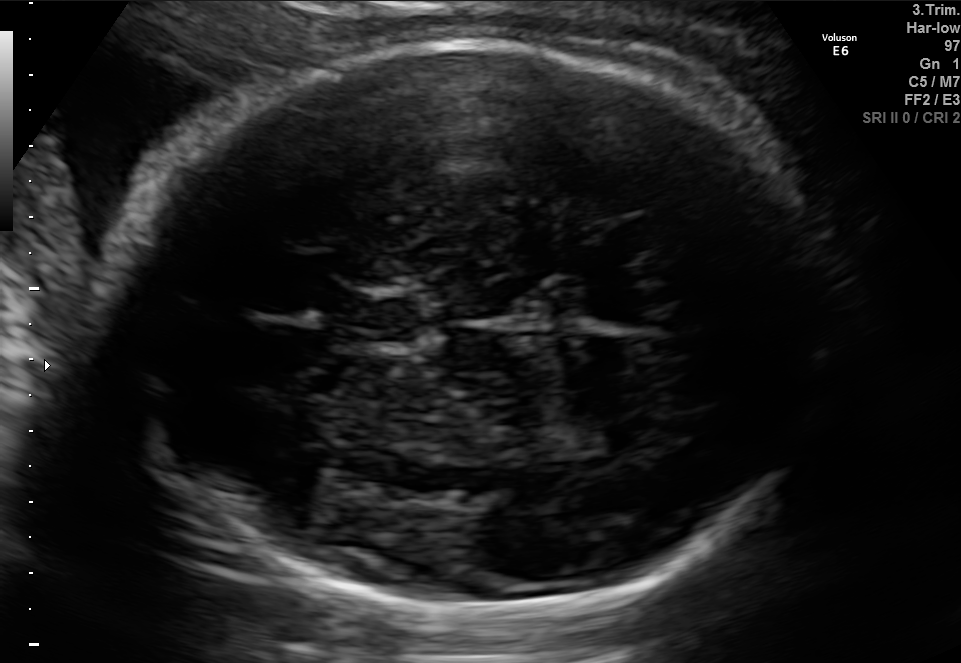
Fetal brain, trans-thalamic plane. Where is the cavum septum pellucidum?

CSP bounding box: [343,297,419,343]